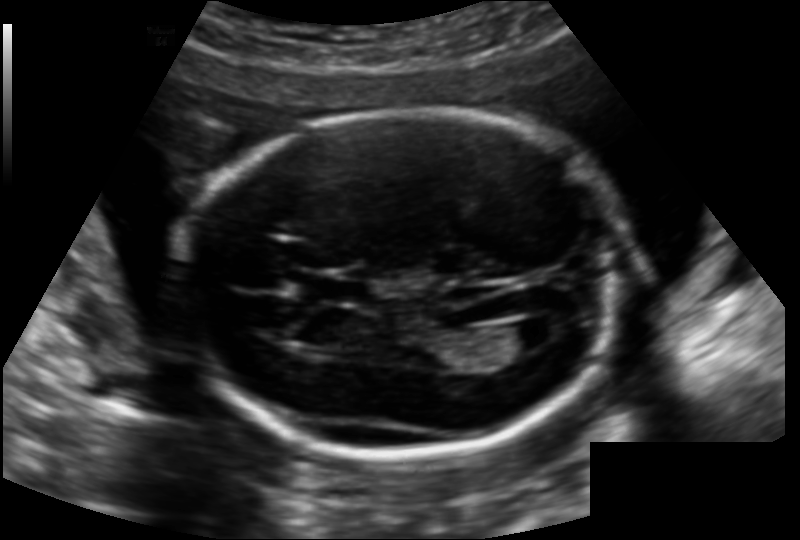
Estimate the fetal head circumference from this 2D ultrasound. Image width: 113.4 mm.

Head circumference: 182.5 mm.